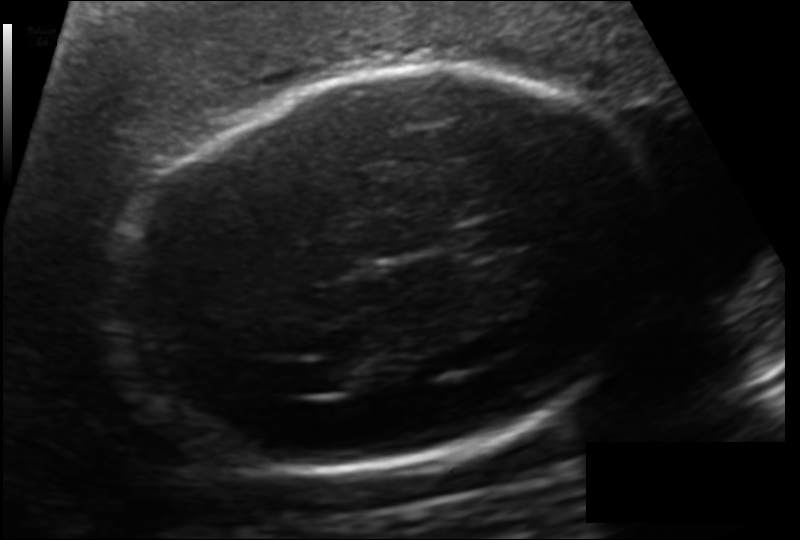
Fetal head ultrasound. Image width: 120.9 mm. Where is the lateral ventricle?

Lateral ventricle bounding box: [309,360,365,392]